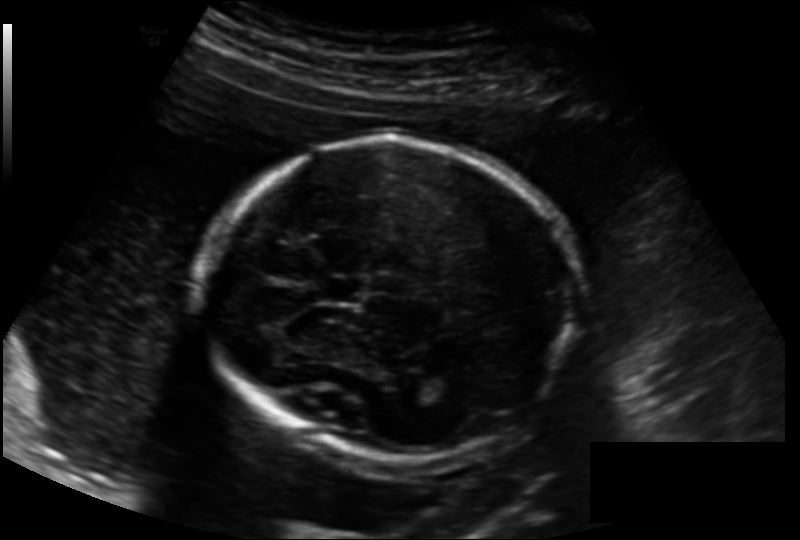
What is the fetal head circumference? Image width is 126.5 mm.

177.8 mm